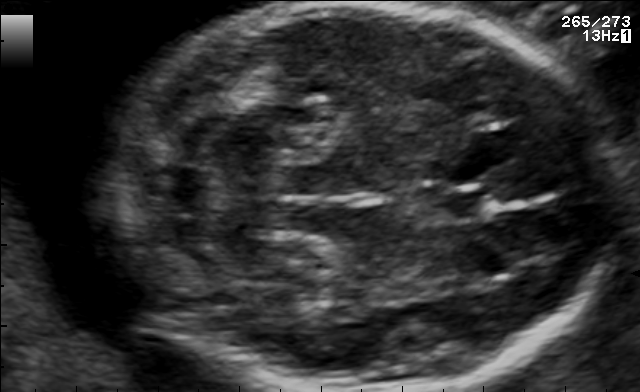
Classify this ultrasound image as one of these — fetal abdomen, fetal brain, fetal femur, fetal thorax, maternal cervix, or other. If it's fetal brain and one of the three standard brain planes (trans-thalamic, trans-cerebellum, trans-ventricular), name which.

Fetal brain (trans-cerebellum plane)